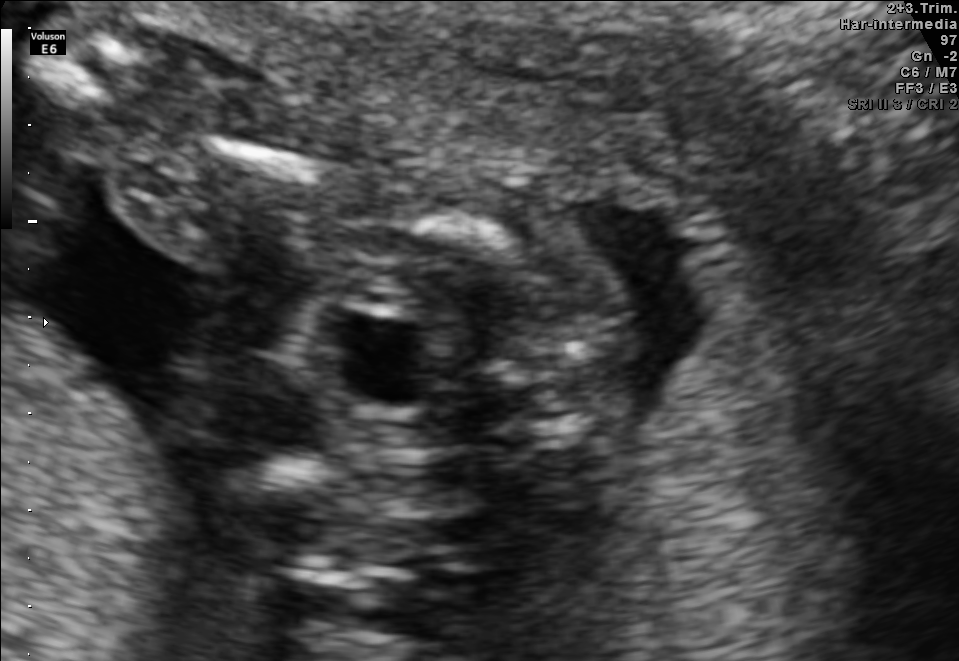
Classify this ultrasound image as one of these — fetal abdomen, fetal brain, fetal femur, fetal thorax, maternal cervix, or other. If it's fetal brain and one of the three standard brain planes (trans-thalamic, trans-cerebellum, trans-ventricular), name which.

Fetal femur